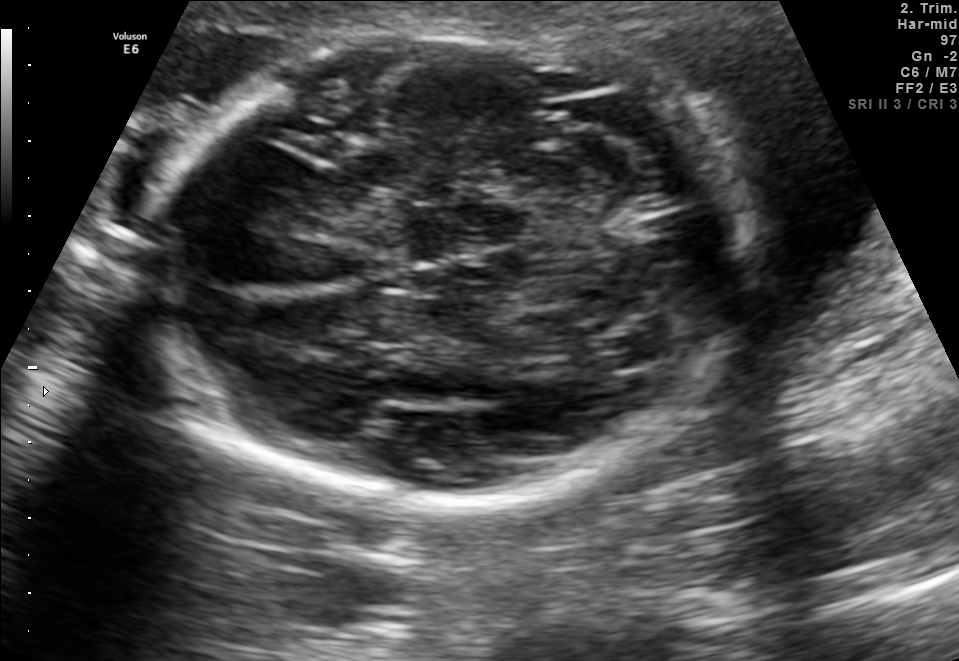
Fetal brain, trans-thalamic plane. Locate the fetal head and, if visible, the cavum septum pellucidum (CSP) and lateral ventricle (LV). Give bounding boxes as [x1,y1,x2,y2].

Head: [140,31,753,496]